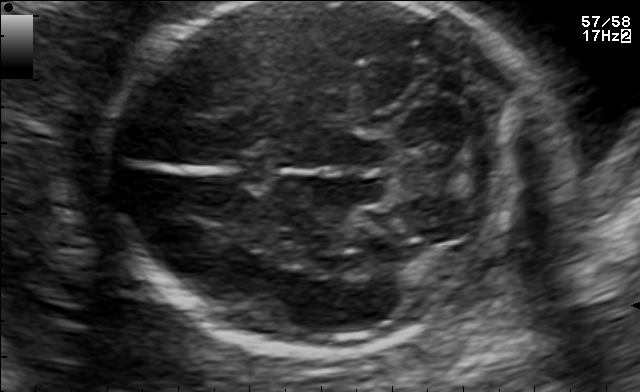
In this fetal brain, trans-cerebellum plane, give the bounding box of the cavum septum pellucidum.

[227,153,279,185]